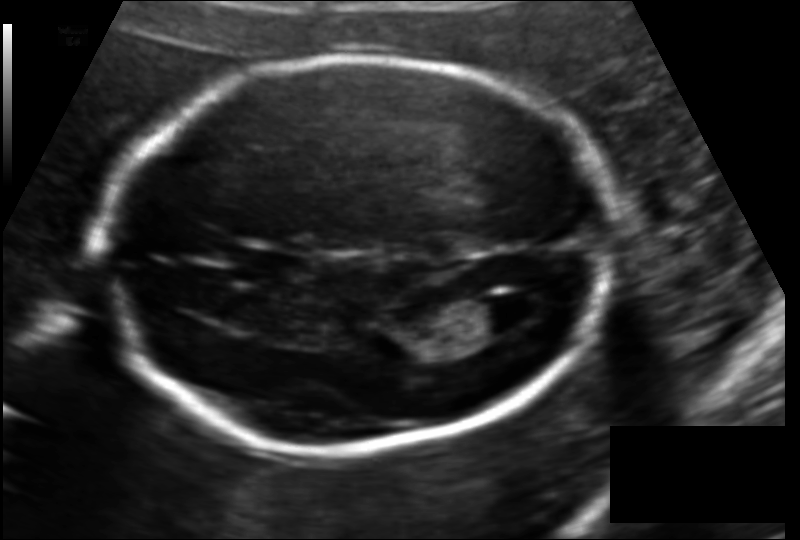
Estimate the fetal head circumference from this 2D ultrasound. Image width: 101.5 mm.

Head circumference: 185.4 mm.